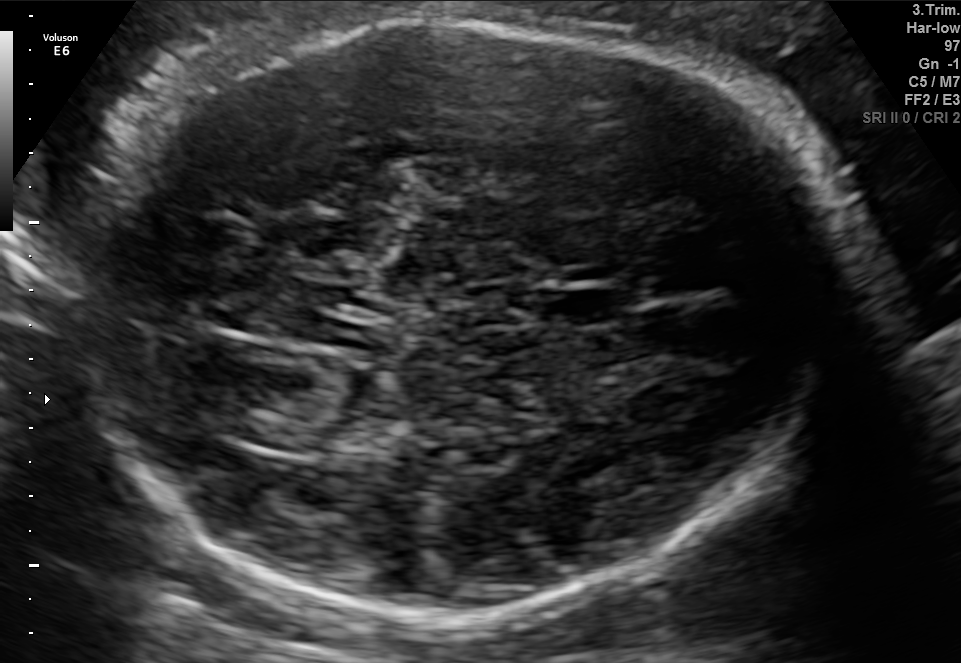
Fetal brain, trans-thalamic plane. Where is the lateral ventricle?

Lateral ventricle bounding box: [232,405,322,456]